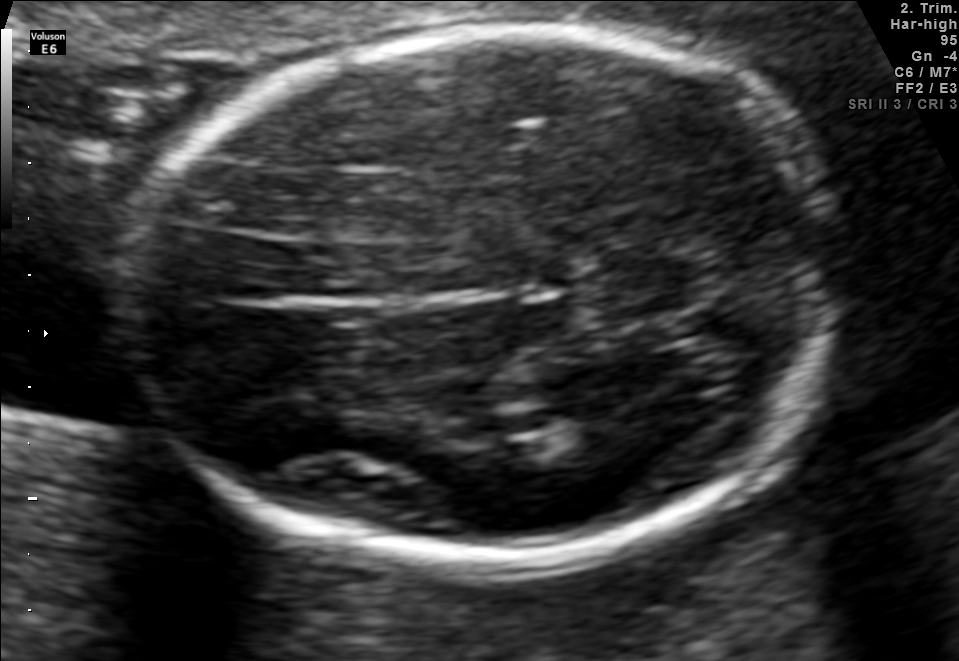
Fetal brain, trans-thalamic plane. Where is the fetal head?

Head bounding box: [127,30,838,577]